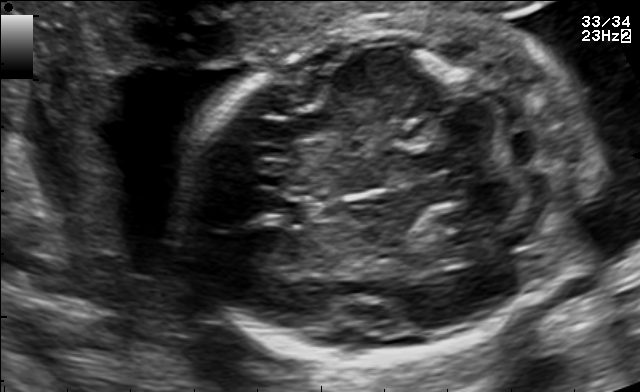
Classify this ultrasound image as one of these — fetal abdomen, fetal brain, fetal femur, fetal thorax, maternal cervix, or other. If it's fetal brain and one of the three standard brain planes (trans-thalamic, trans-cerebellum, trans-ventricular), name which.

Fetal brain (trans-cerebellum plane)